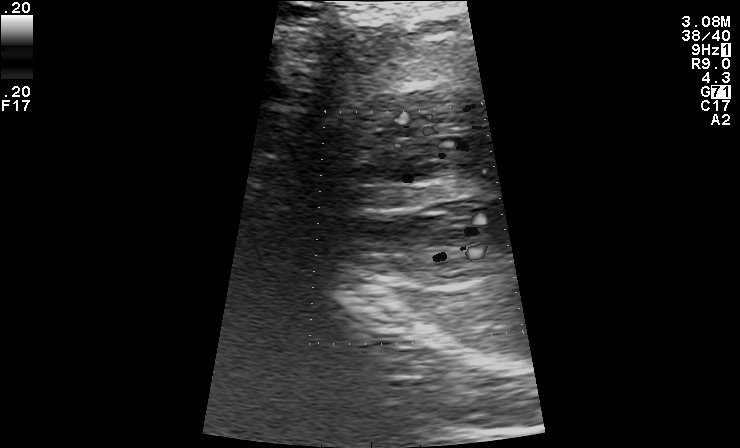
Identify the standard plane in this ultrasound image: fetal abdomen, fetal brain, fetal femur, fetal thorax, maternal cervix, or other. If it's fetal brain and one of the three standard brain planes (trans-thalamic, trans-cerebellum, trans-ventricular), name which.

Other